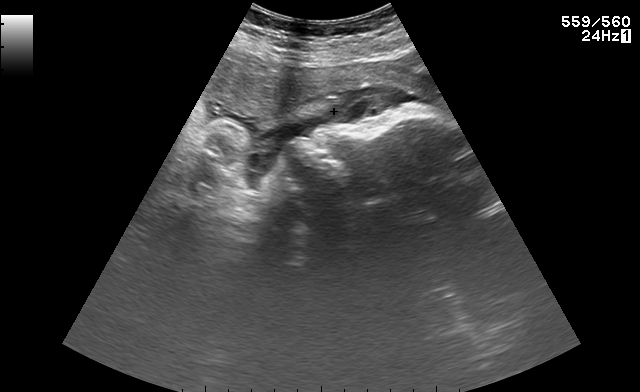
This is a 2D ultrasound frame. Does it show fetal abdomen, fetal brain, fetal femur, fetal thorax, maternal cervix, or other? If it's fetal brain and one of the three standard brain planes (trans-thalamic, trans-cerebellum, trans-ventricular), name which.

Other